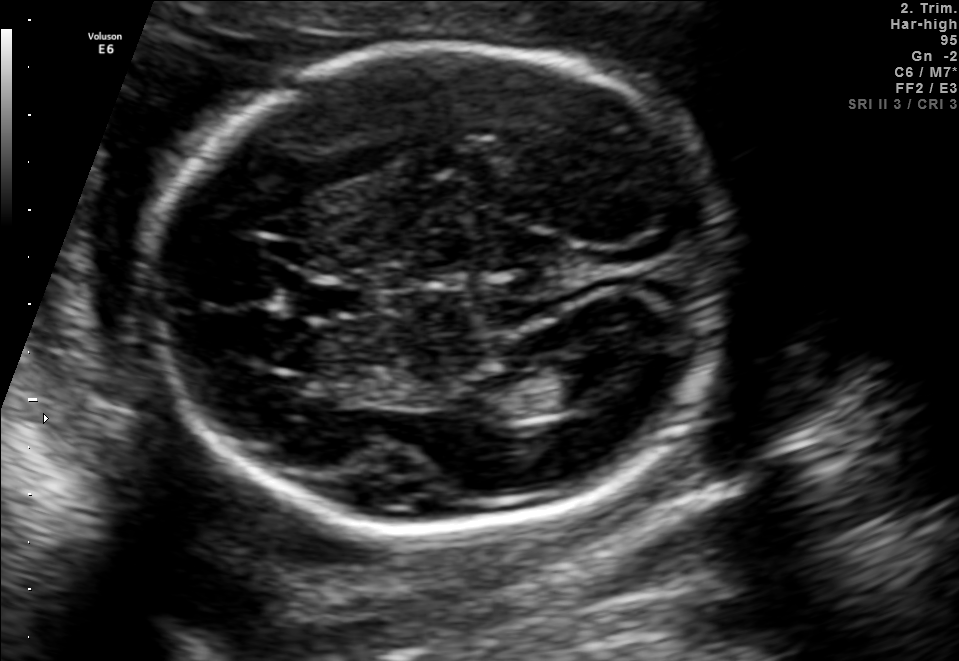
Fetal brain, trans-ventricular plane. Locate the cavum septum pellucidum.

CSP: [282,277,380,322]